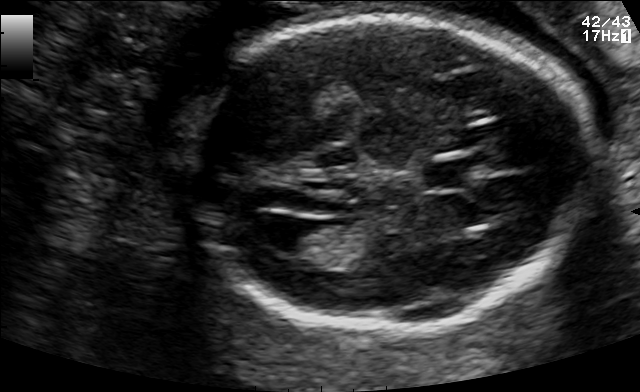
Fetal brain, trans-ventricular plane. Locate the fetal head.

Head: [173,14,605,337]